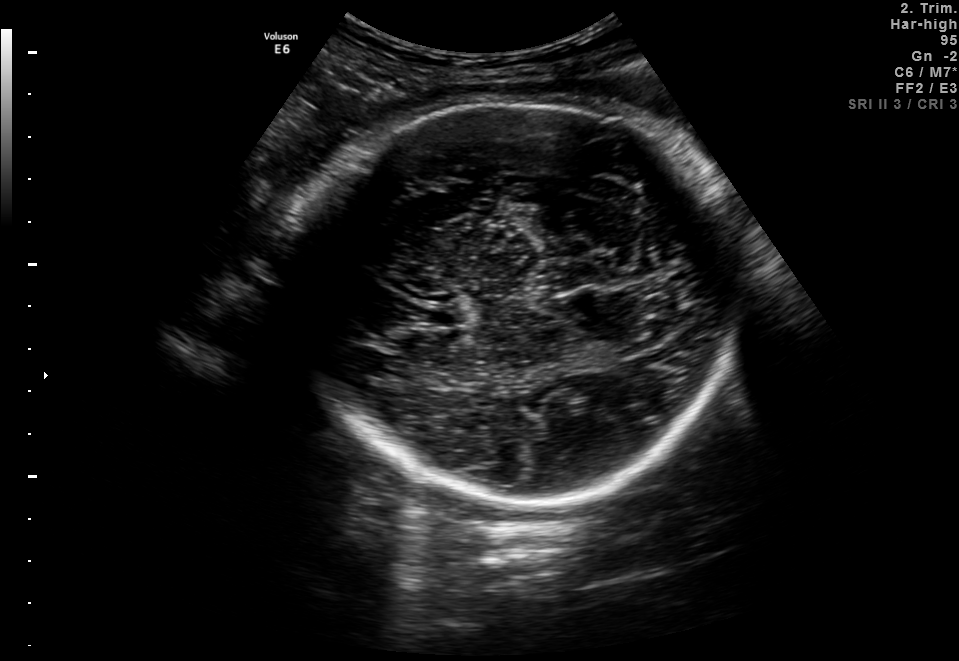
This is a 2D ultrasound frame. Does it show fetal abdomen, fetal brain, fetal femur, fetal thorax, maternal cervix, or other? If it's fetal brain and one of the three standard brain planes (trans-thalamic, trans-cerebellum, trans-ventricular), name which.

Fetal brain (trans-thalamic plane)